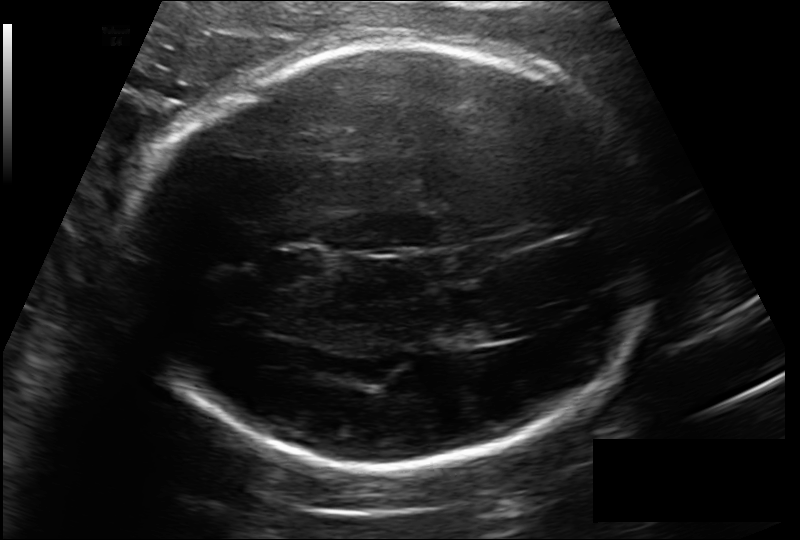
Fetal head ultrasound. Image width: 148.1 mm. Where is the cavum septum pellucidum?

CSP bounding box: [271,246,324,279]